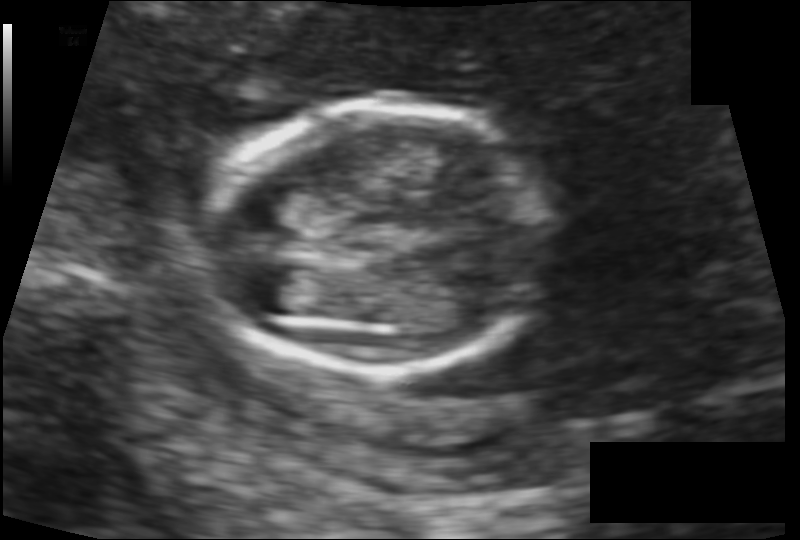
What is the fetal head circumference? Image width is 88.5 mm.

108.0 mm